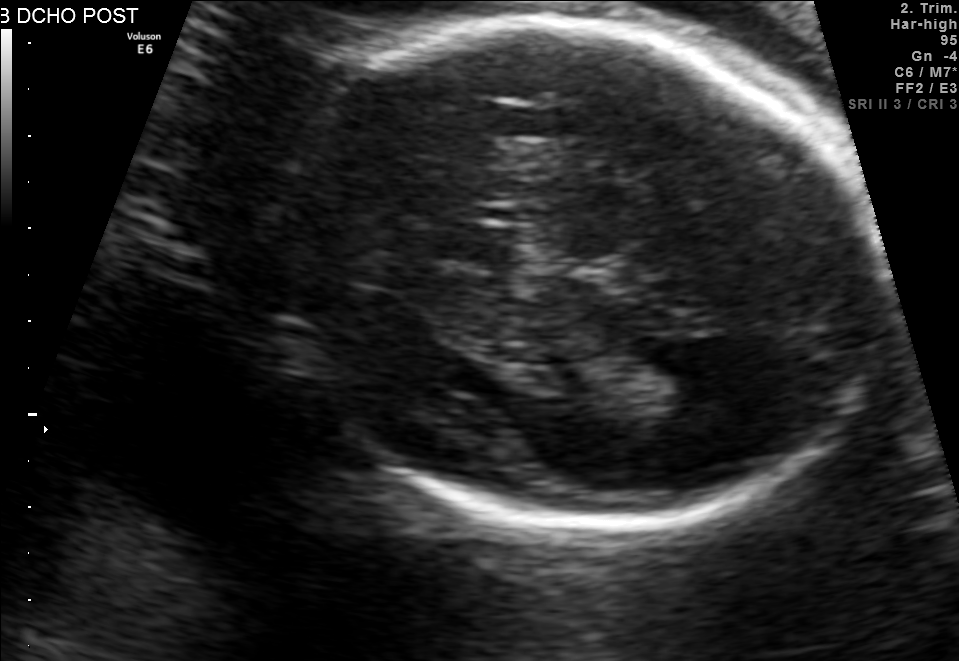
In this fetal brain, trans-thalamic plane, give the bounding box of the fetal head.

[265,22,878,529]